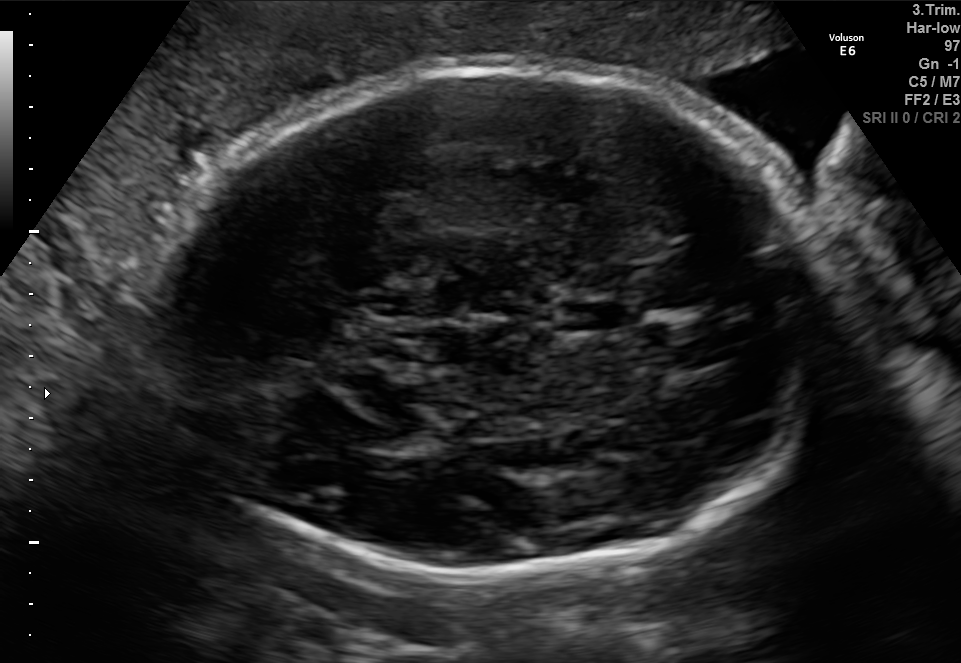
In this fetal brain, trans-thalamic plane, give the bounding box of the fetal head.

[154,60,827,575]